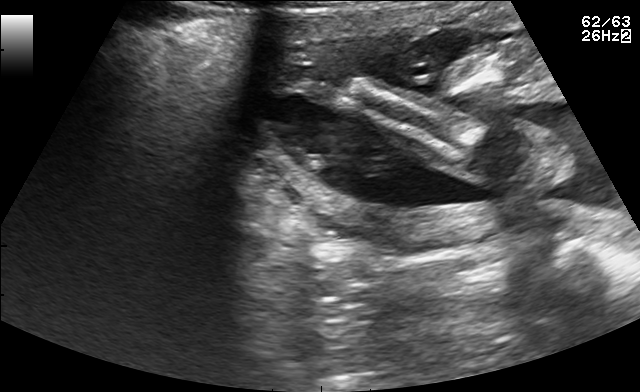
Classify this ultrasound image as one of these — fetal abdomen, fetal brain, fetal femur, fetal thorax, maternal cervix, or other. If it's fetal brain and one of the three standard brain planes (trans-thalamic, trans-cerebellum, trans-ventricular), name which.

Other